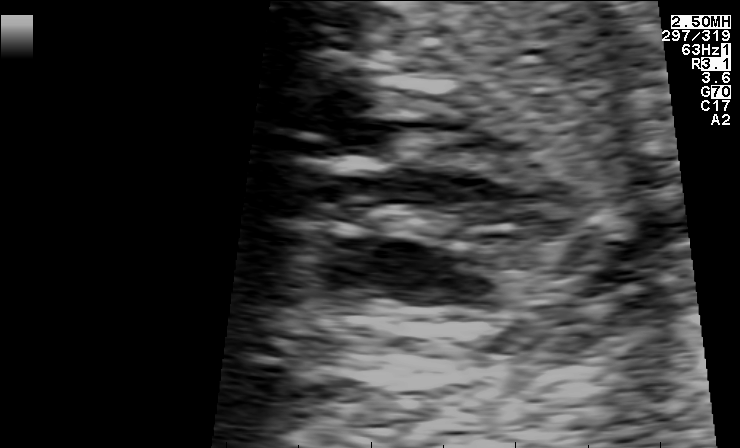
This is a 2D ultrasound frame. Does it show fetal abdomen, fetal brain, fetal femur, fetal thorax, maternal cervix, or other? If it's fetal brain and one of the three standard brain planes (trans-thalamic, trans-cerebellum, trans-ventricular), name which.

Other